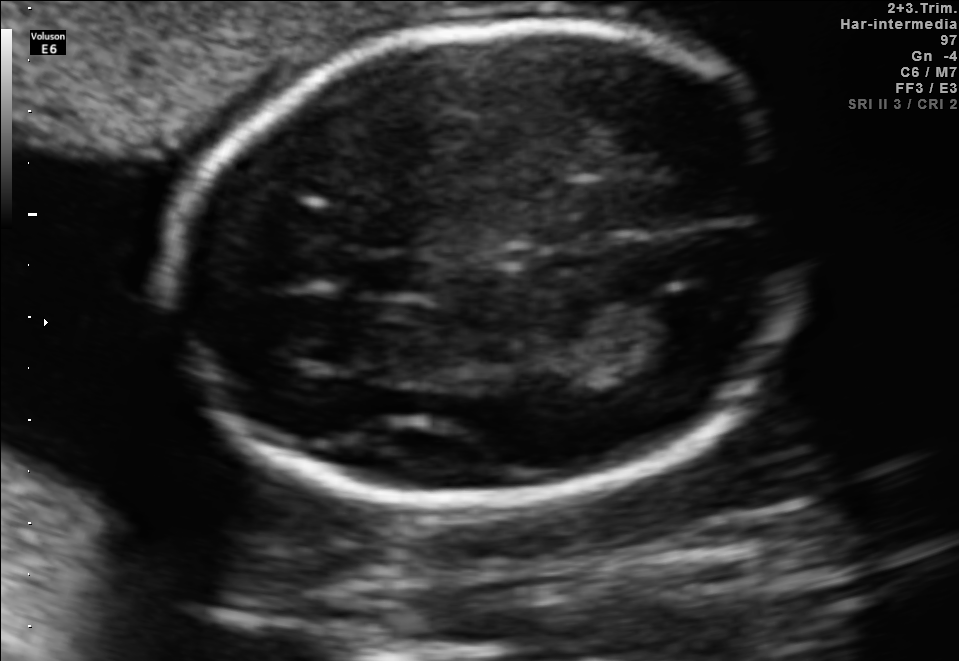
In this fetal brain, trans-thalamic plane, give the bounding box of the fetal head.

[170,21,801,506]